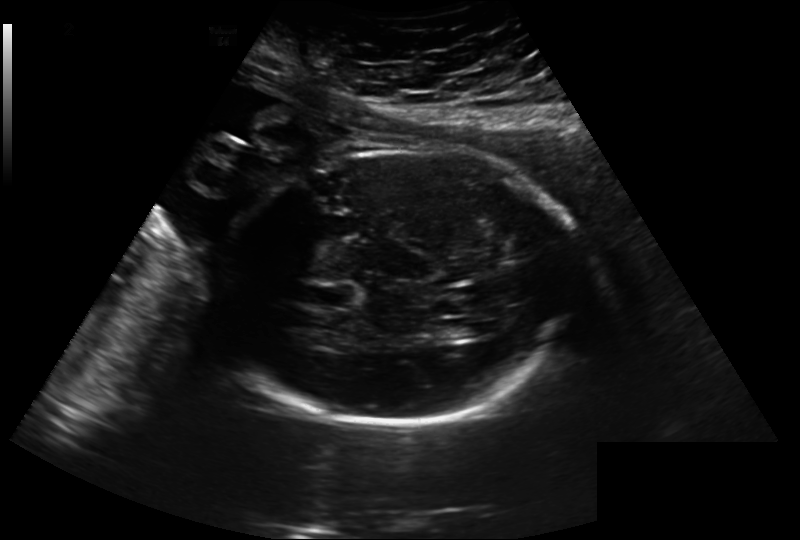
In this fetal head ultrasound, give the bounding box of the cavum septum pellucidum. Image width: 208.3 mm.

[309,284,356,310]